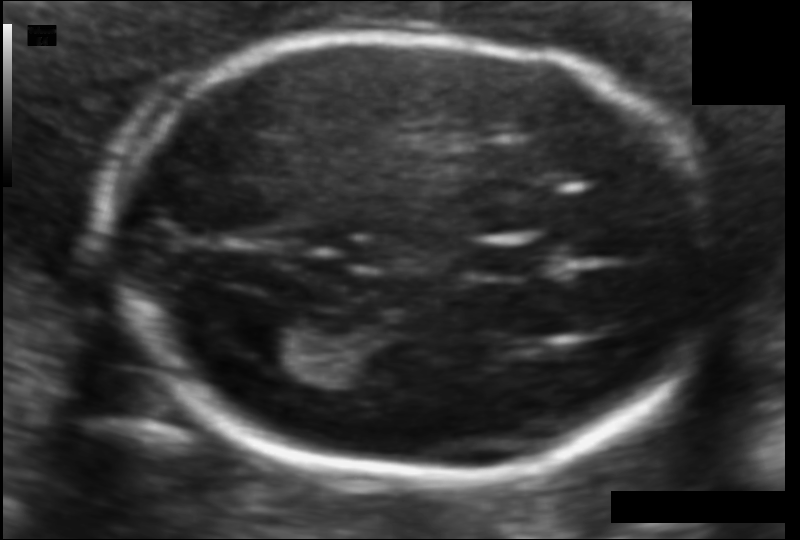
Fetal head ultrasound. Image width: 75.5 mm. Where is the fetal head?

Head bounding box: [107,35,720,477]